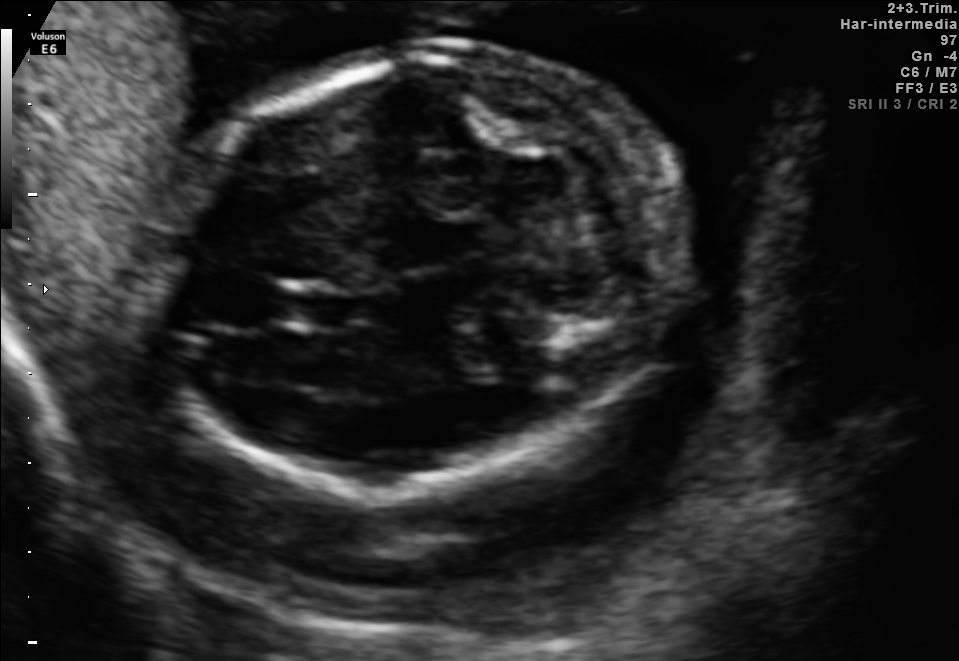
Fetal brain, trans-cerebellum plane. Locate the fetal head and, if visible, the cavum septum pellucidum (CSP) and lateral ventricle (LV). Give bounding boxes as [x1,y1,x2,y2].

Head: [146,54,685,485]
CSP: [278,283,352,331]